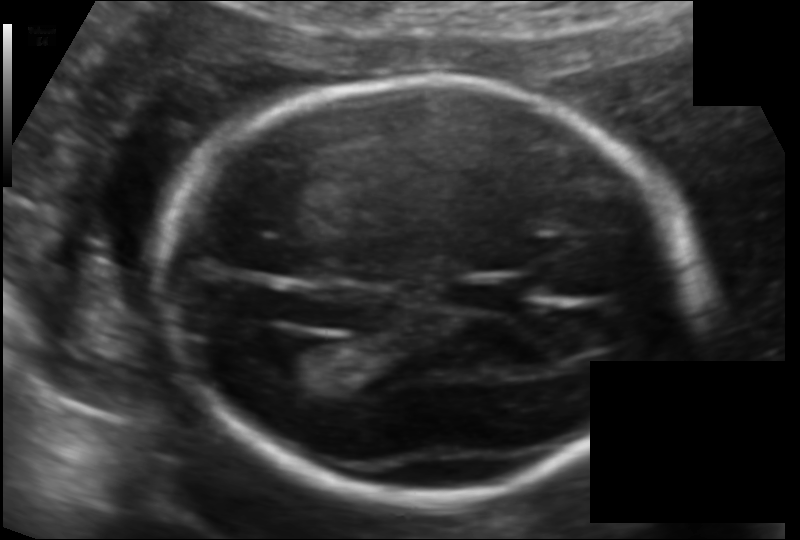
Fetal head ultrasound. Image width: 94.6 mm. Locate the fetal head and, if visible, the cavum septum pellucidum (CSP) and lateral ventricle (LV). Give bounding boxes as [x1,y1,x2,y2].

Head: [162,78,697,498]
CSP: [457,280,523,307]
Lateral ventricle: [266,333,333,383]